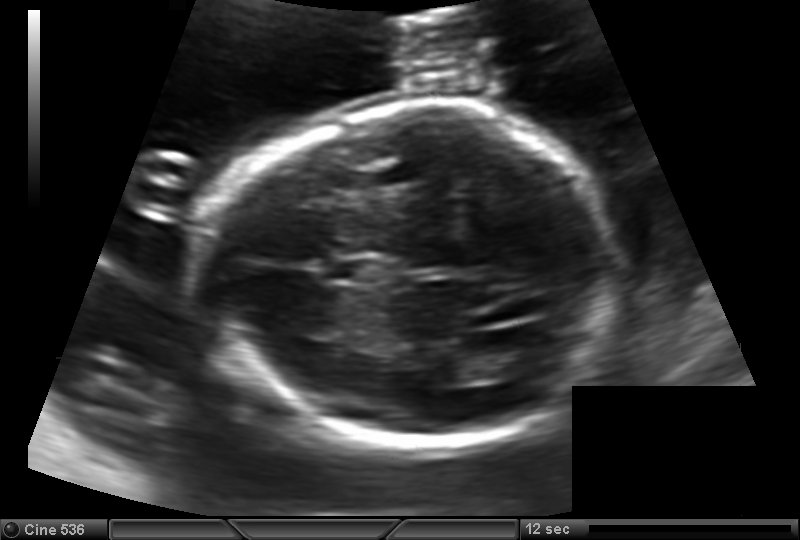
Fetal head ultrasound. Image width: 115.2 mm. Locate the fetal head.

Head: [201,104,619,449]